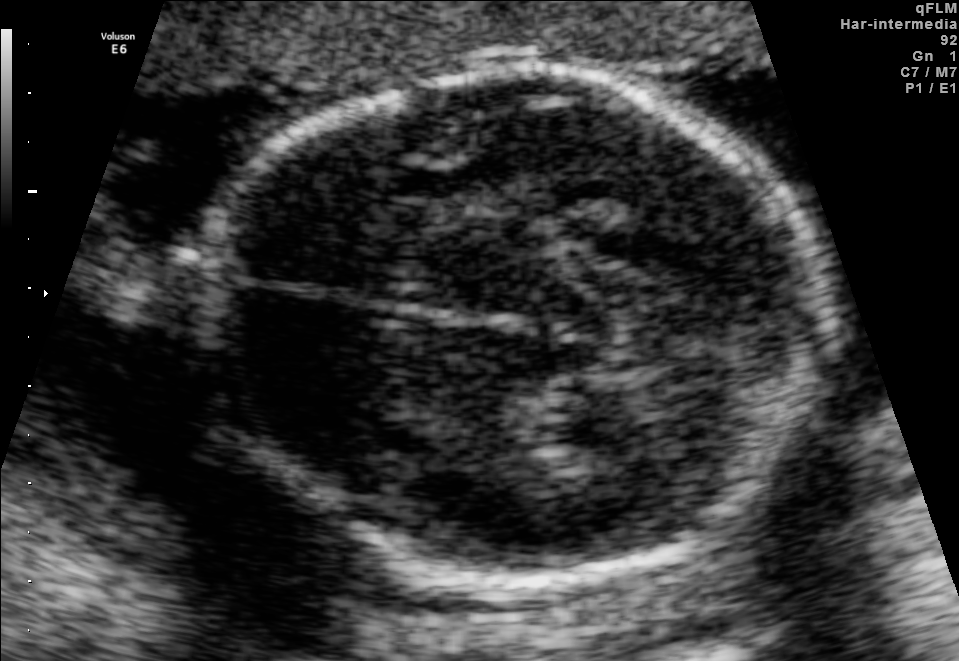
Fetal brain, trans-thalamic plane. Locate the fetal head and, if visible, the cavum septum pellucidum (CSP) and lateral ventricle (LV). Give bounding boxes as [x1,y1,x2,y2].

Head: [209,70,834,583]
Lateral ventricle: [541,377,686,467]